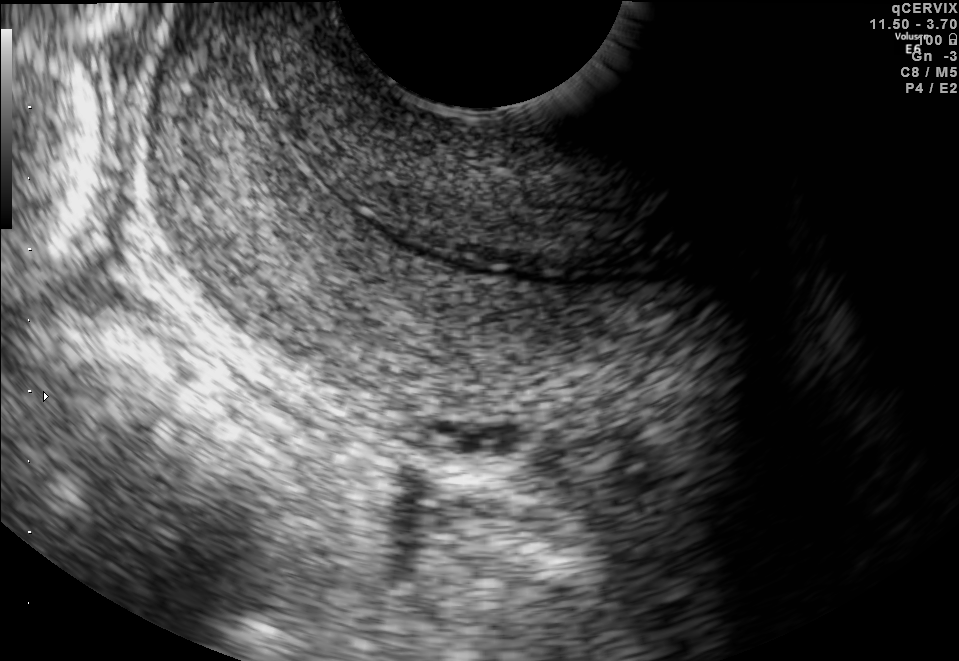
Identify the standard plane in this ultrasound image: fetal abdomen, fetal brain, fetal femur, fetal thorax, maternal cervix, or other. If it's fetal brain and one of the three standard brain planes (trans-thalamic, trans-cerebellum, trans-ventricular), name which.

Maternal cervix